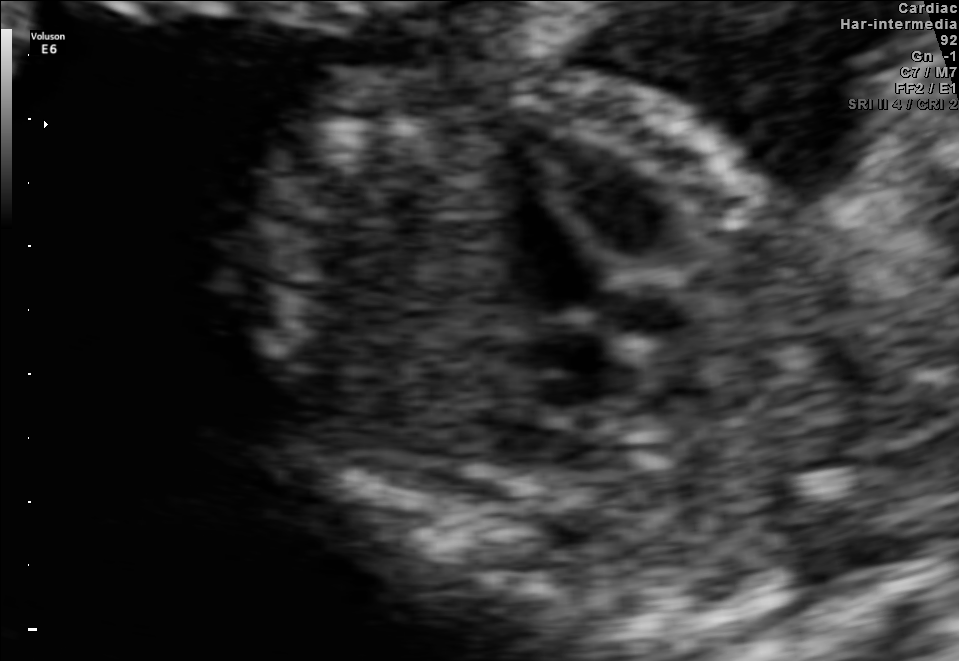
This is a 2D ultrasound frame. Does it show fetal abdomen, fetal brain, fetal femur, fetal thorax, maternal cervix, or other? If it's fetal brain and one of the three standard brain planes (trans-thalamic, trans-cerebellum, trans-ventricular), name which.

Fetal thorax